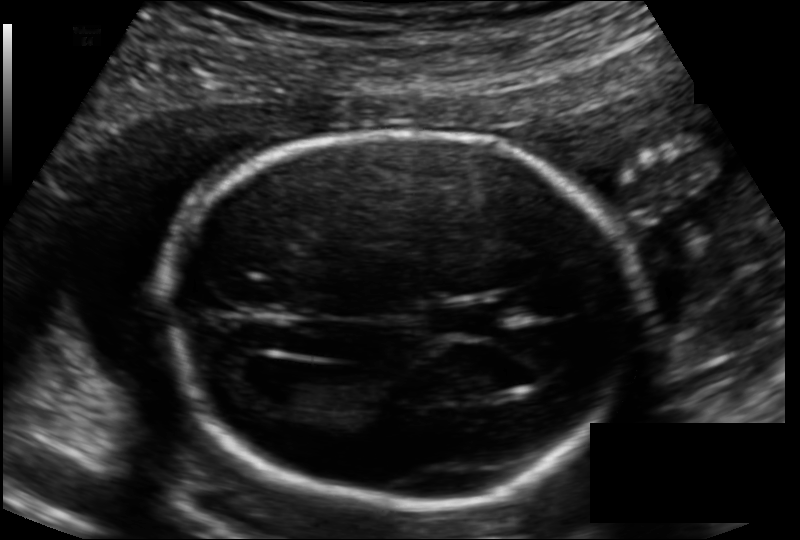
In this fetal head ultrasound, give the bounding box of the cavum septum pellucidum. Image width: 100.8 mm.

[430,303,497,336]